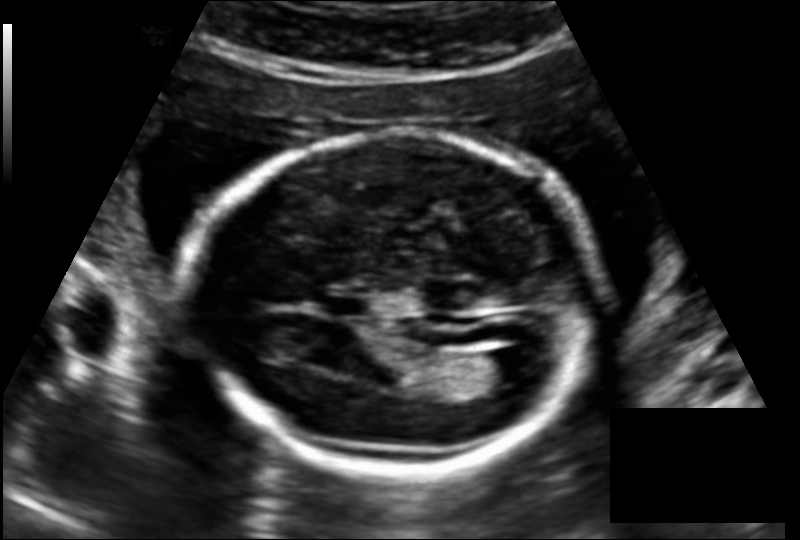
Fetal head ultrasound. Image width: 115.9 mm. Locate the fetal head and, if visible, the cavum septum pellucidum (CSP) and lateral ventricle (LV). Give bounding boxes as [x1,y1,x2,y2].

Head: [191,131,602,473]
CSP: [322,295,368,318]
Lateral ventricle: [470,344,536,389]